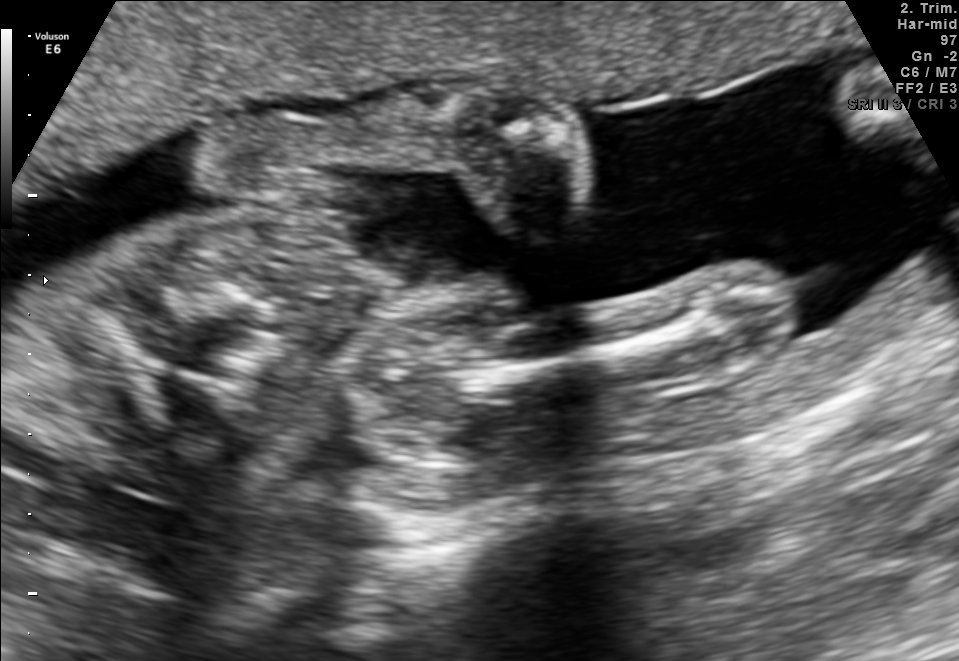
Classify this ultrasound image as one of these — fetal abdomen, fetal brain, fetal femur, fetal thorax, maternal cervix, or other. If it's fetal brain and one of the three standard brain planes (trans-thalamic, trans-cerebellum, trans-ventricular), name which.

Fetal femur